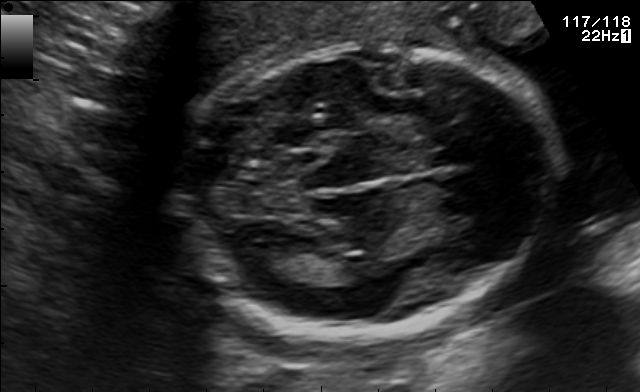
In this fetal brain, trans-thalamic plane, give bounding boxes for the head outline, cavum septum pellucidum (CSP), and lateral ventricle (LV), where visible.

Head: [186,43,552,334]
Lateral ventricle: [237,234,313,282]